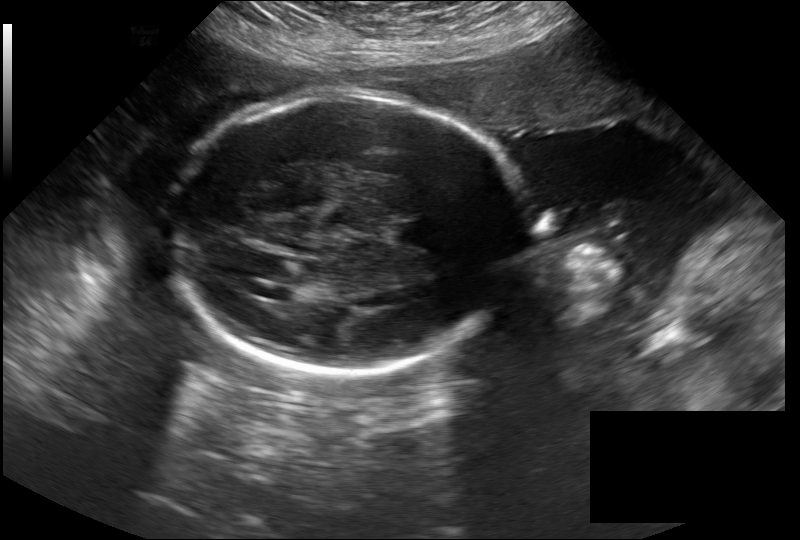
In this fetal head ultrasound, give bounding boxes for the head outline, cavum septum pellucidum (CSP), and lateral ventricle (LV), where visible. Image width: 223.0 mm.

Head: [167,92,523,374]